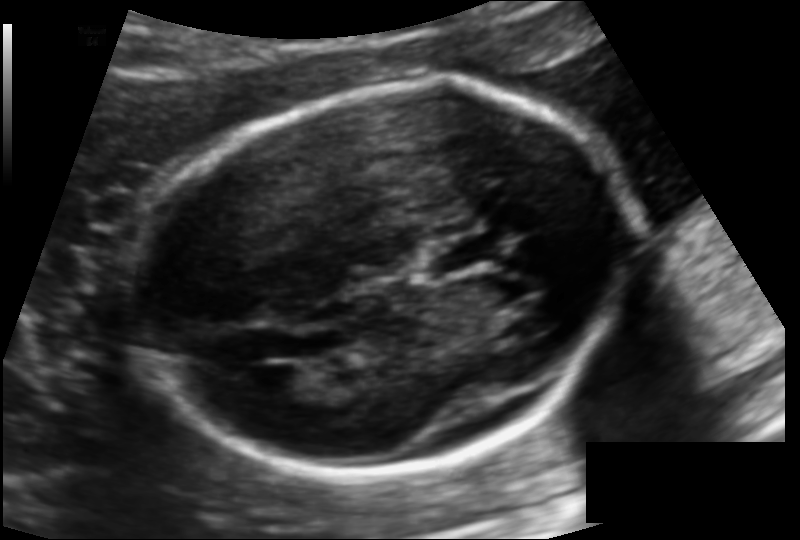
Estimate the fetal head circumference from this 2D ultrasound.

Head circumference: 176.3 mm (image width 99.2 mm).